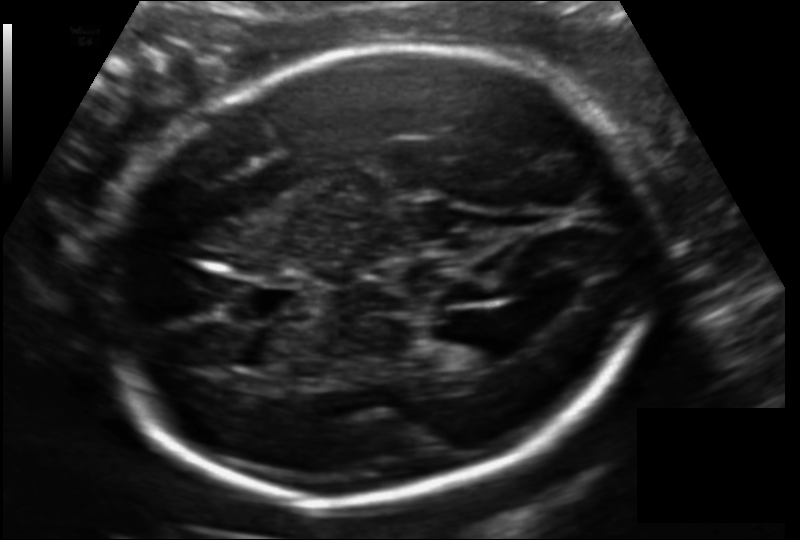
Fetal head ultrasound. Image width: 111.6 mm. Locate the fetal head.

Head: [115,46,650,506]